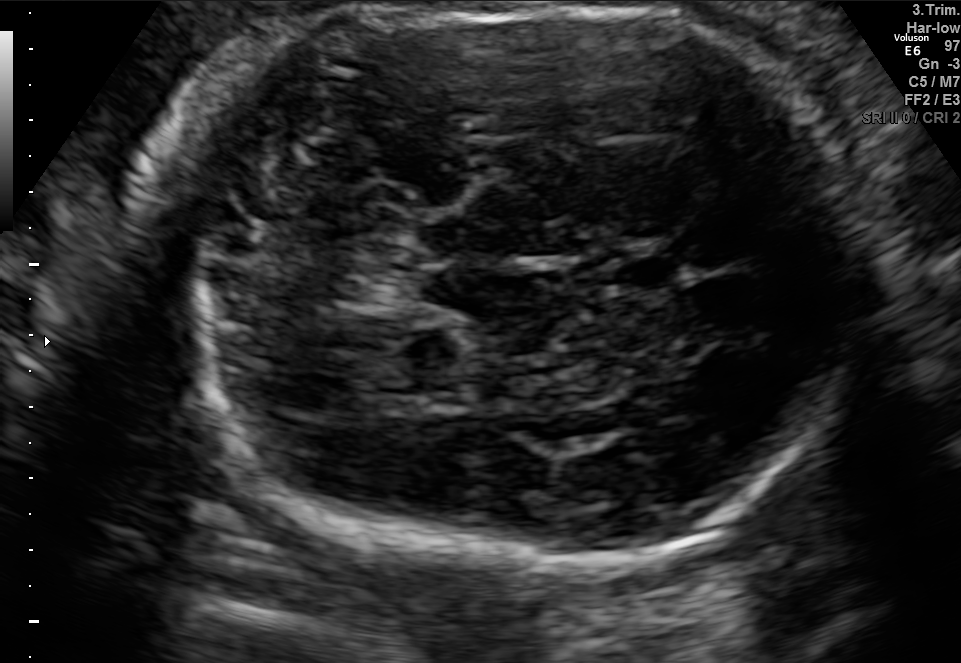
Fetal brain, trans-cerebellum plane. Where is the cavum septum pellucidum?

CSP bounding box: [601,242,693,305]